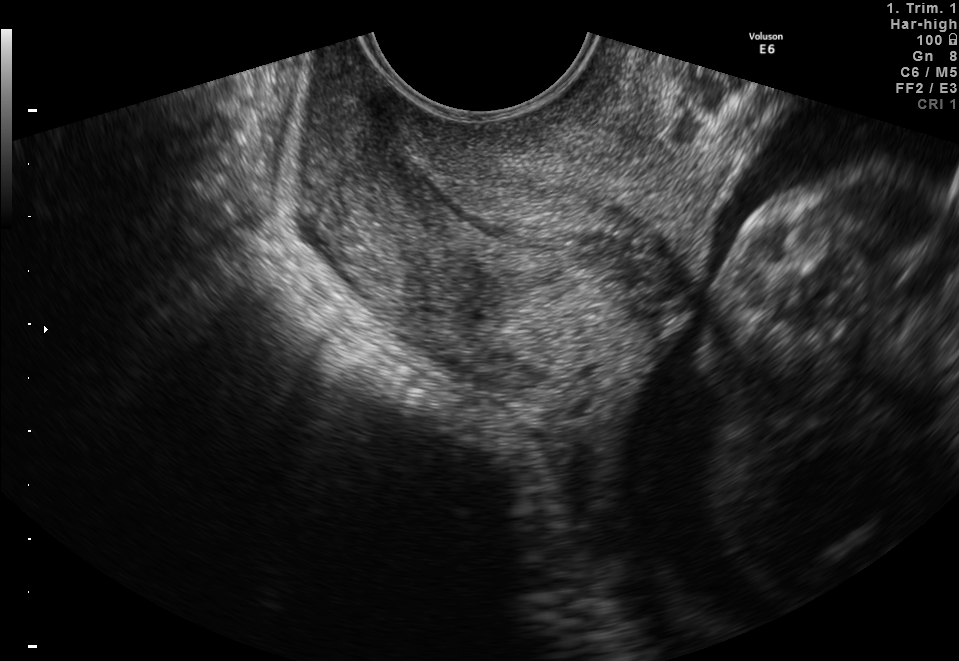
Which standard ultrasound plane is shown: fetal abdomen, fetal brain, fetal femur, fetal thorax, maternal cervix, or other? If it's fetal brain and one of the three standard brain planes (trans-thalamic, trans-cerebellum, trans-ventricular), name which.

Maternal cervix